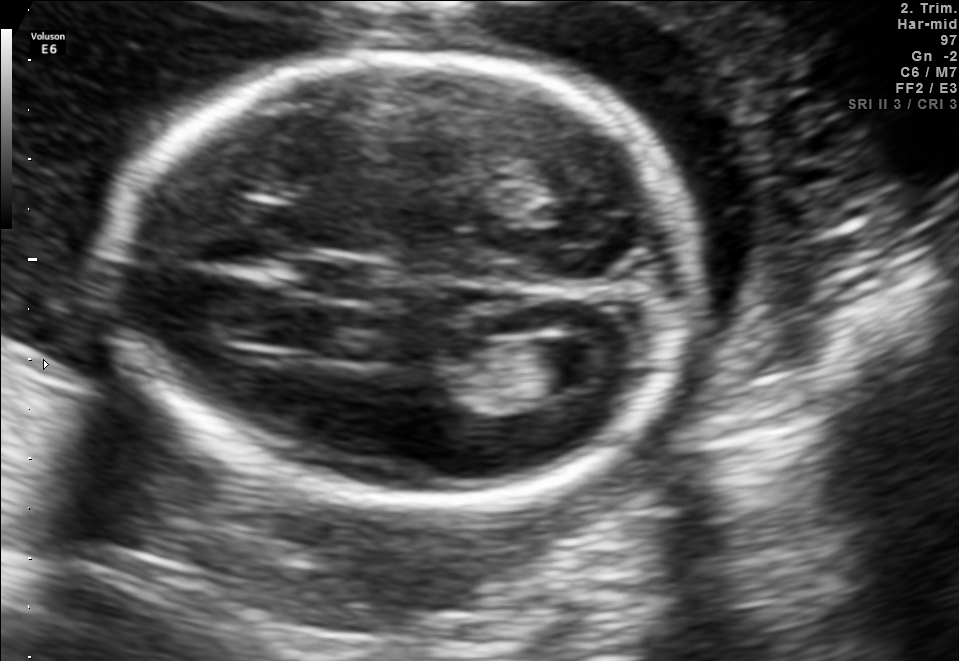
In this fetal brain, trans-ventricular plane, give the bounding box of the fetal head.

[94,44,711,521]